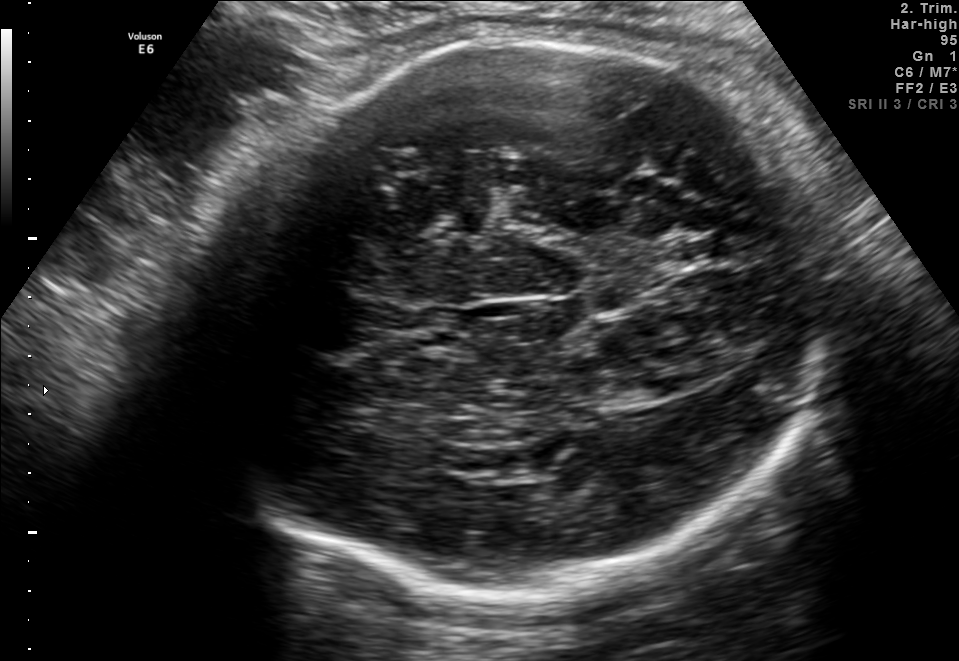
Fetal brain, trans-thalamic plane. Locate the fetal head and, if visible, the cavum septum pellucidum (CSP) and lateral ventricle (LV). Give bounding boxes as [x1,y1,x2,y2].

Head: [181,37,816,602]